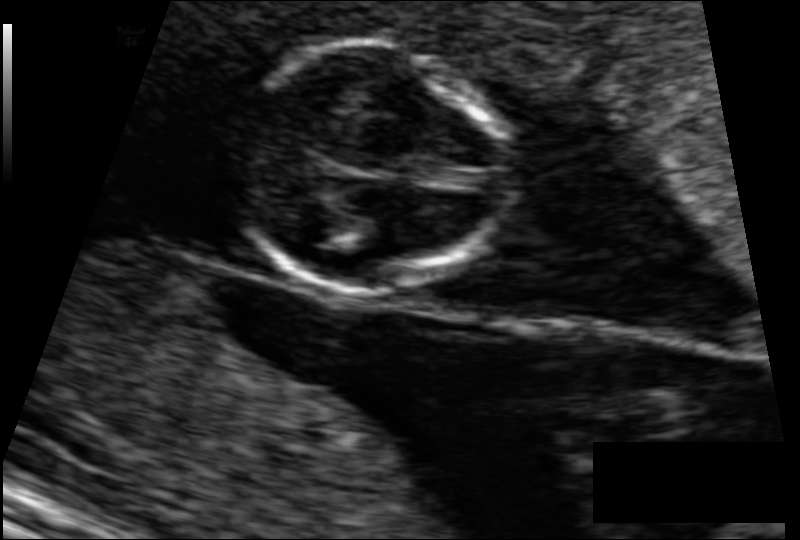
Fetal head ultrasound. Image width: 66.3 mm. Where is the fetal head?

Head bounding box: [232,42,510,292]